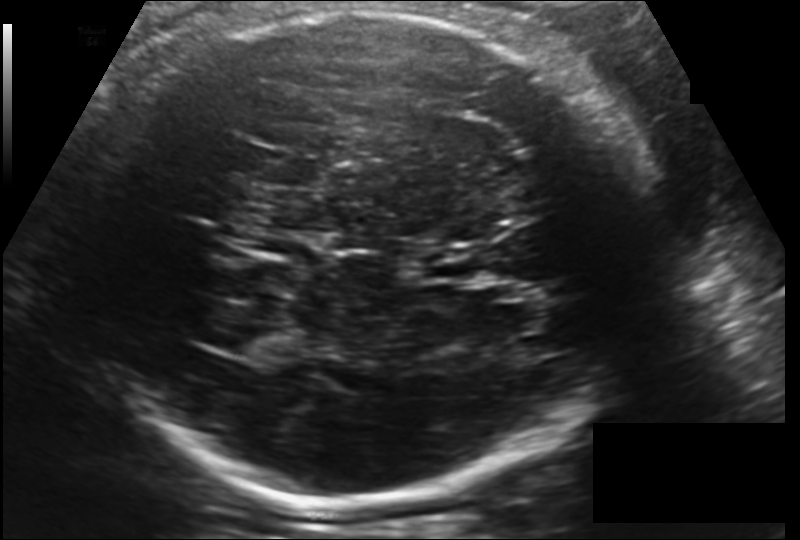
Measure the fetal head circumference shown in this ultrasound image. Image width: 145.0 mm.

Head circumference: 308.5 mm.